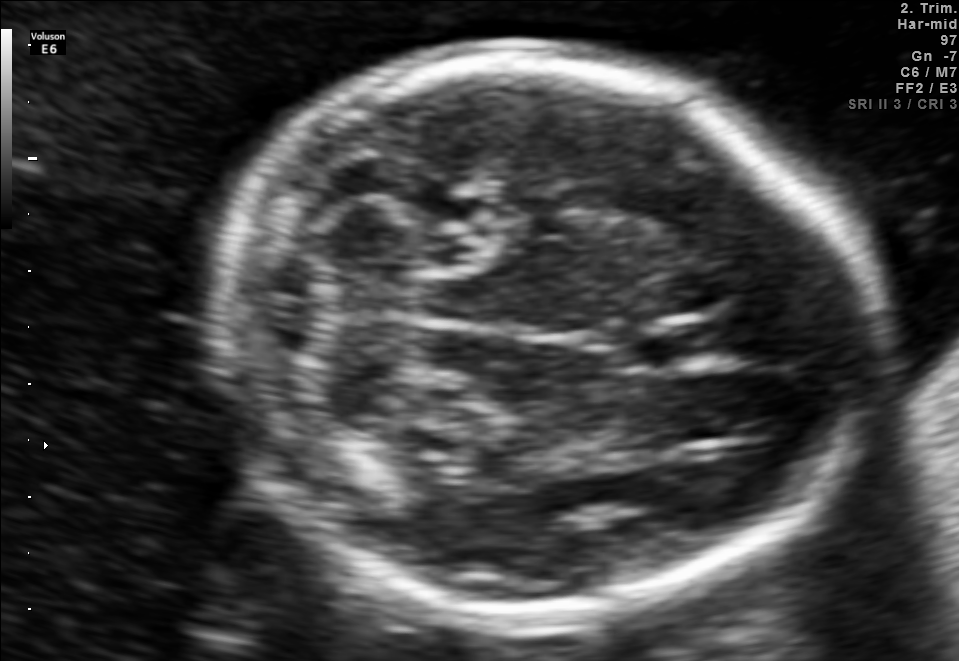
In this fetal brain, trans-cerebellum plane, give the bounding box of the cavum septum pellucidum.

[621,310,732,374]